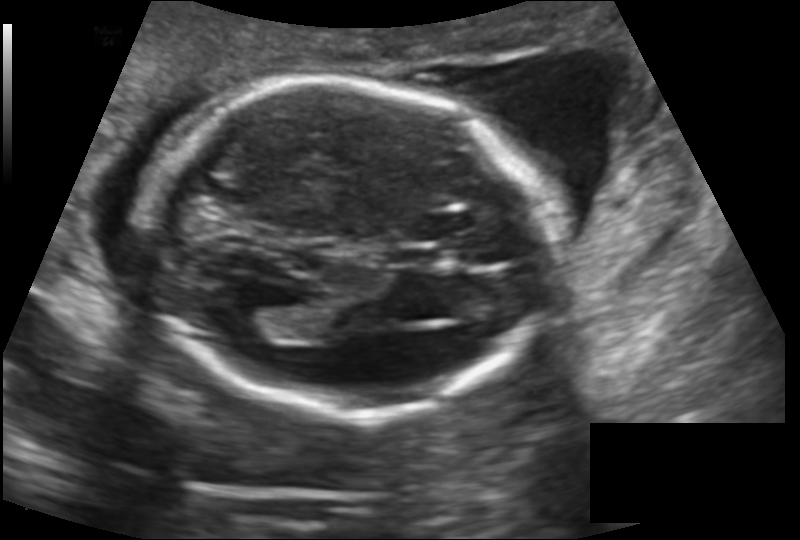
From this fetal ultrasound, estimate the head circumference (image width 116.4 mm).

Head circumference: 175.0 mm.